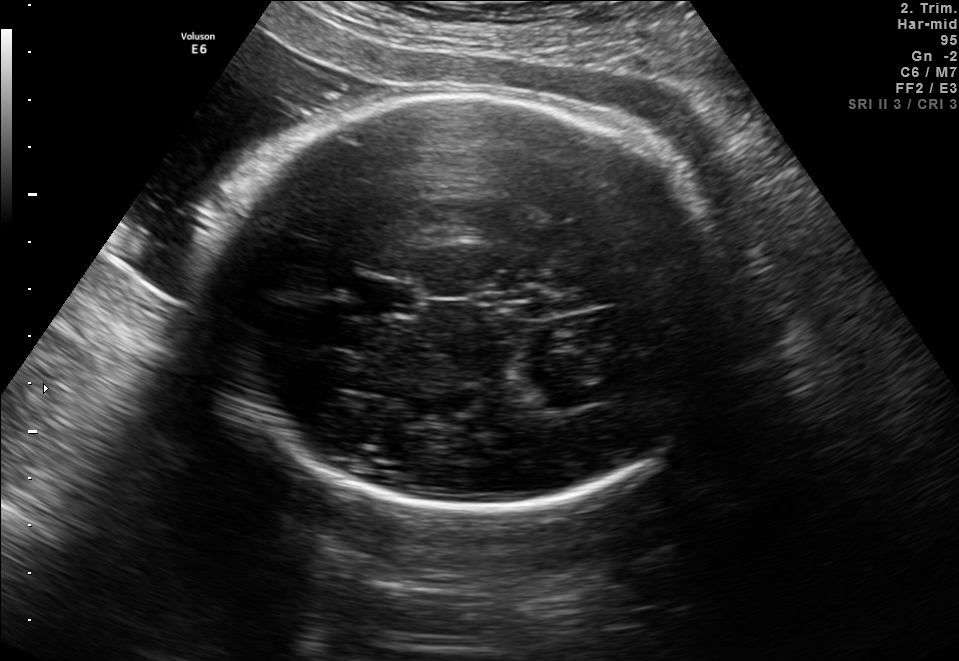
Fetal brain, trans-thalamic plane. Locate the fetal head and, if visible, the cavum septum pellucidum (CSP) and lateral ventricle (LV). Give bounding boxes as [x1,y1,x2,y2].

Head: [214,96,741,509]
CSP: [355,277,418,318]
Lateral ventricle: [528,380,608,415]